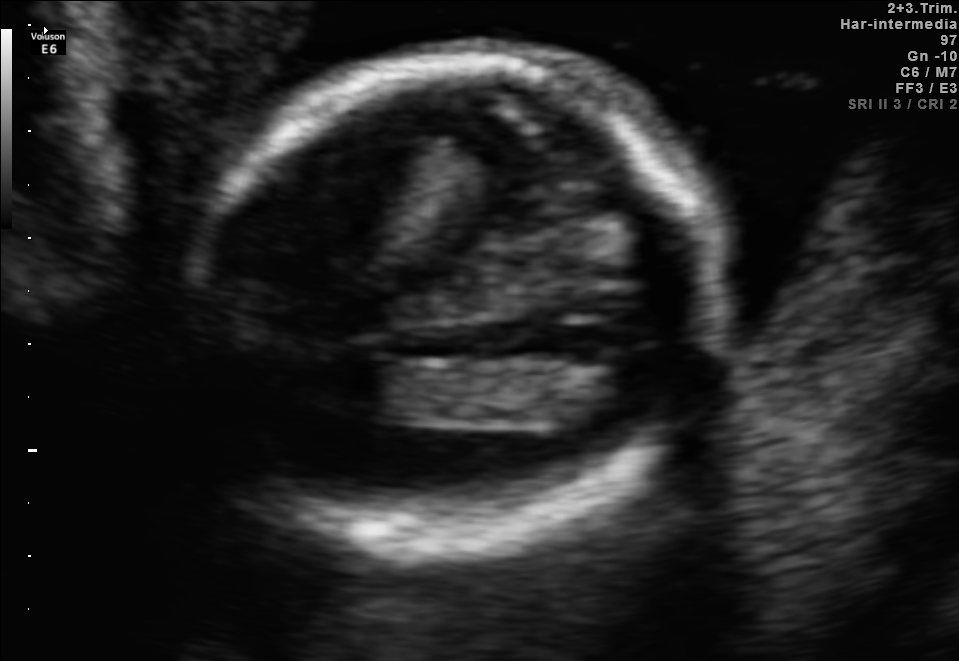
Fetal brain, trans-thalamic plane. Where is the fetal head?

Head bounding box: [181,57,720,538]